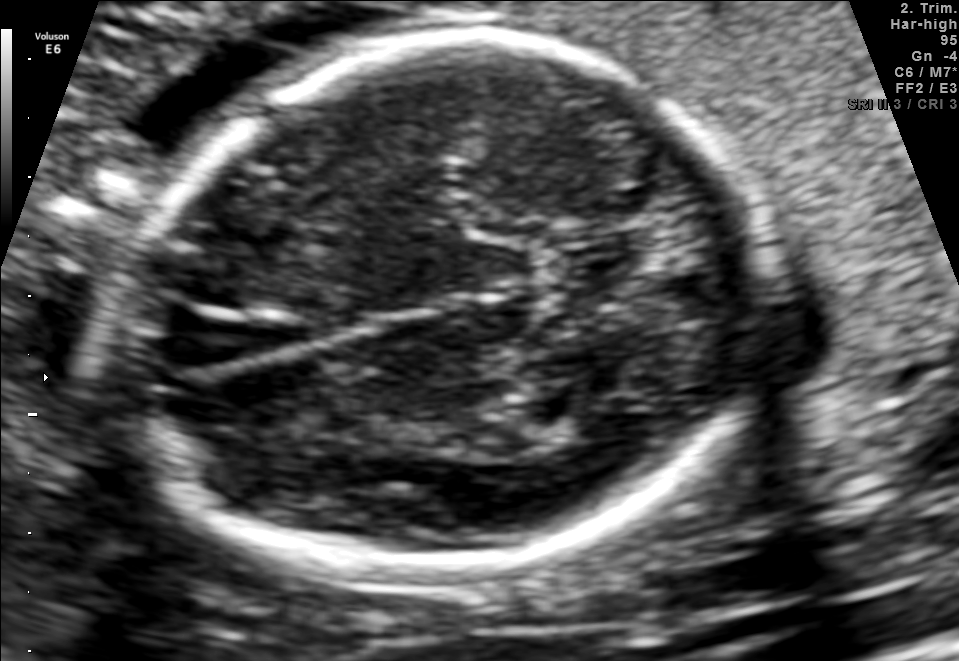
In this fetal brain, trans-thalamic plane, give bounding boxes for the head outline, cavum septum pellucidum (CSP), and lateral ventricle (LV), where visible.

Head: [104,37,767,574]